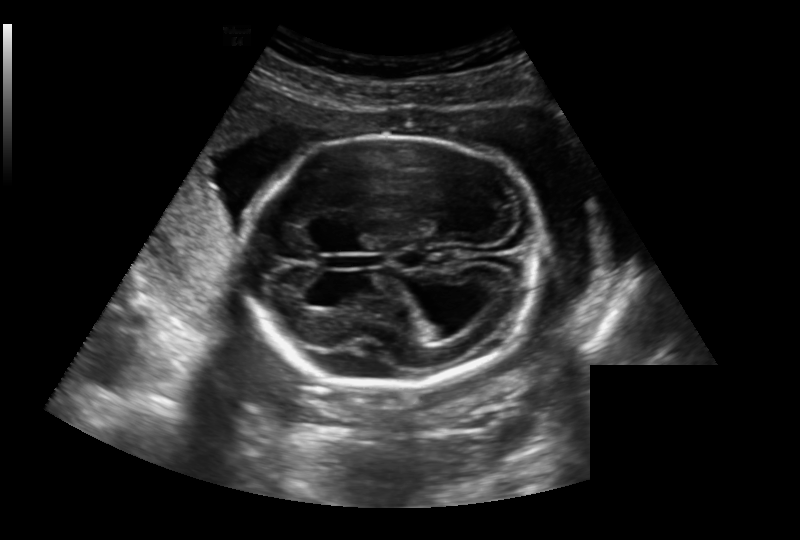
Estimate the fetal head circumference from this 2D ultrasound. Image width: 188.6 mm.

Head circumference: 210.9 mm.